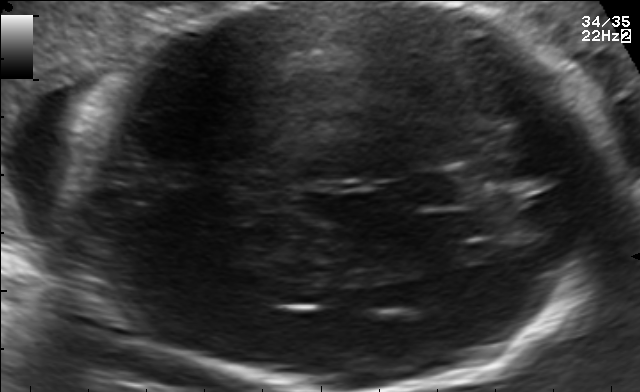
Fetal brain, trans-thalamic plane. Locate the cavum septum pellucidum.

CSP: [411,170,469,210]